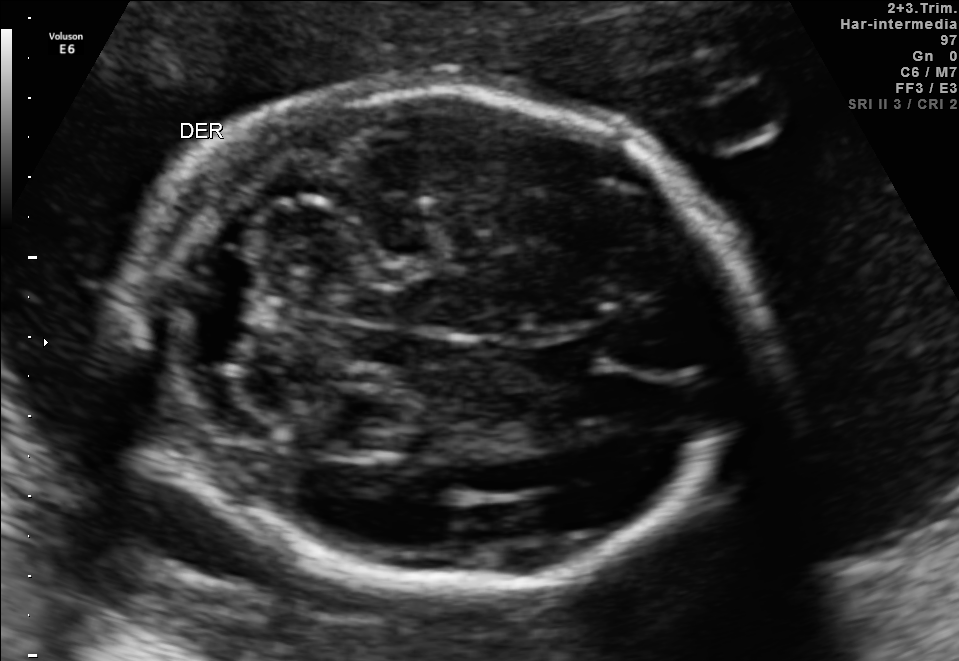
In this fetal brain, trans-cerebellum plane, give the bounding box of the cavum septum pellucidum.

[517,327,616,391]